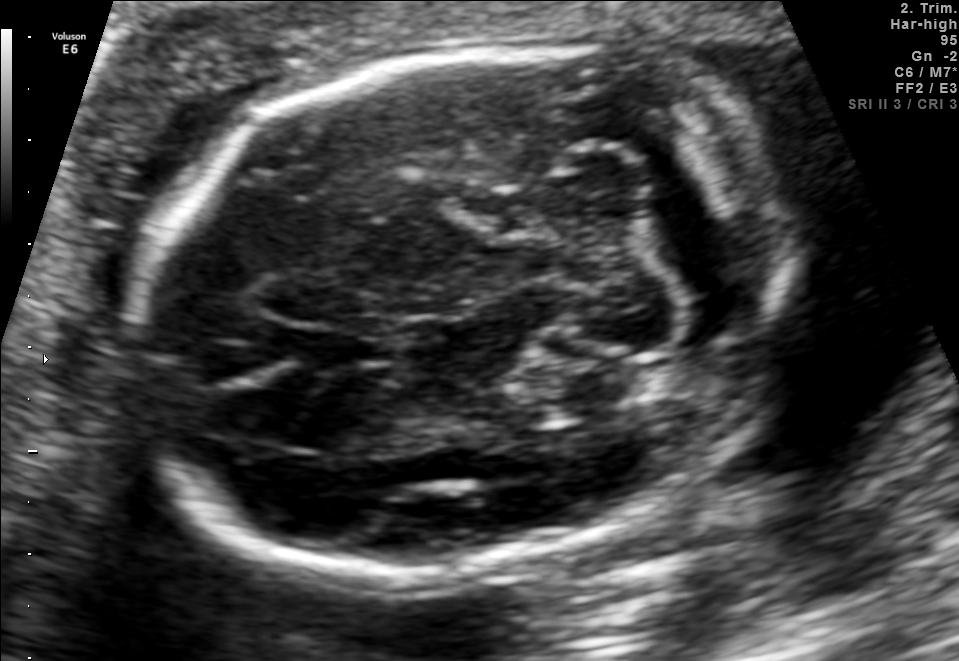
Fetal brain, trans-cerebellum plane. Give [x1,y1,x2,y2] bounding boxes for each visible structure among: fetal head, CSP, LV.

Head: [138,40,795,577]
CSP: [305,322,388,368]